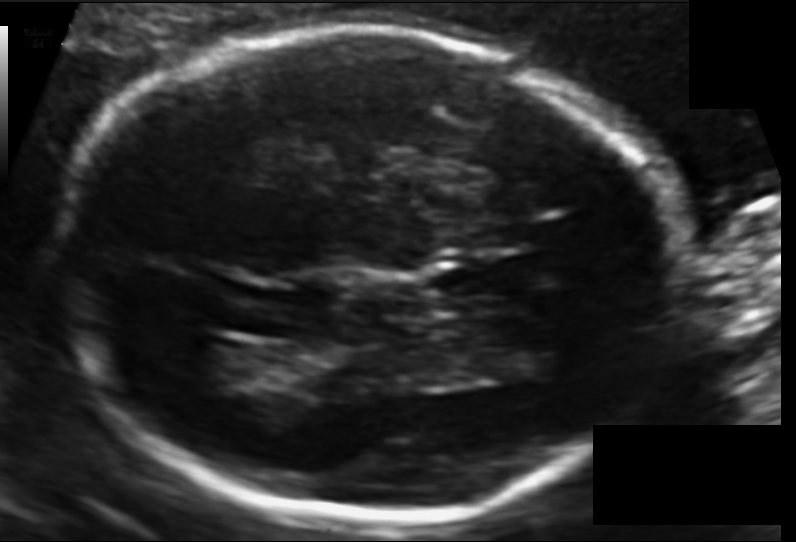
Measure the fetal head circumference shown in this ultrasound image. Image width: 95.4 mm.

Head circumference: 213.6 mm.